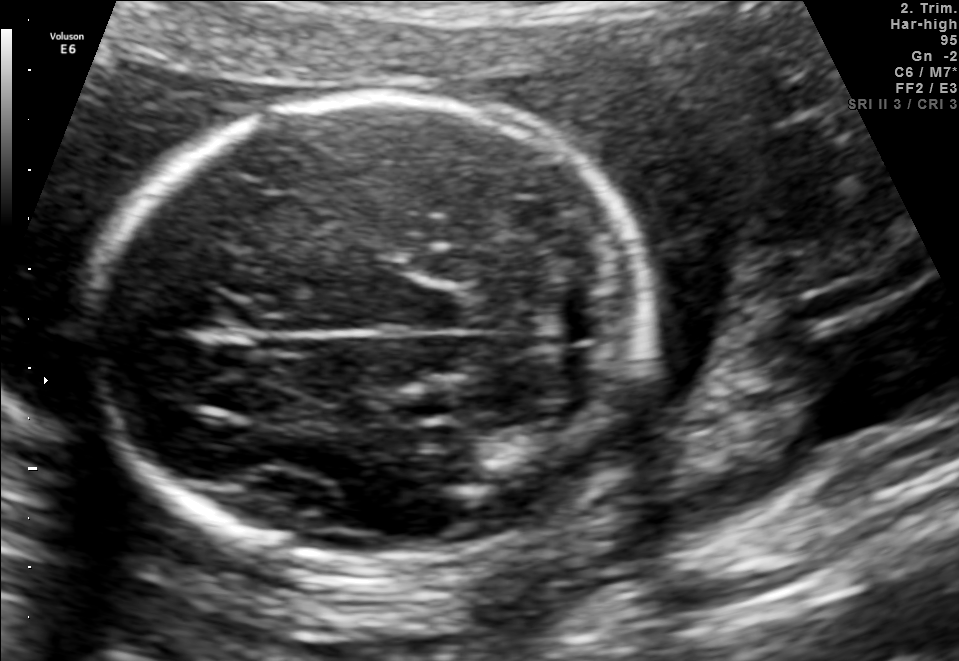
Fetal brain, trans-cerebellum plane. Locate the fetal head.

Head: [98,89,647,566]